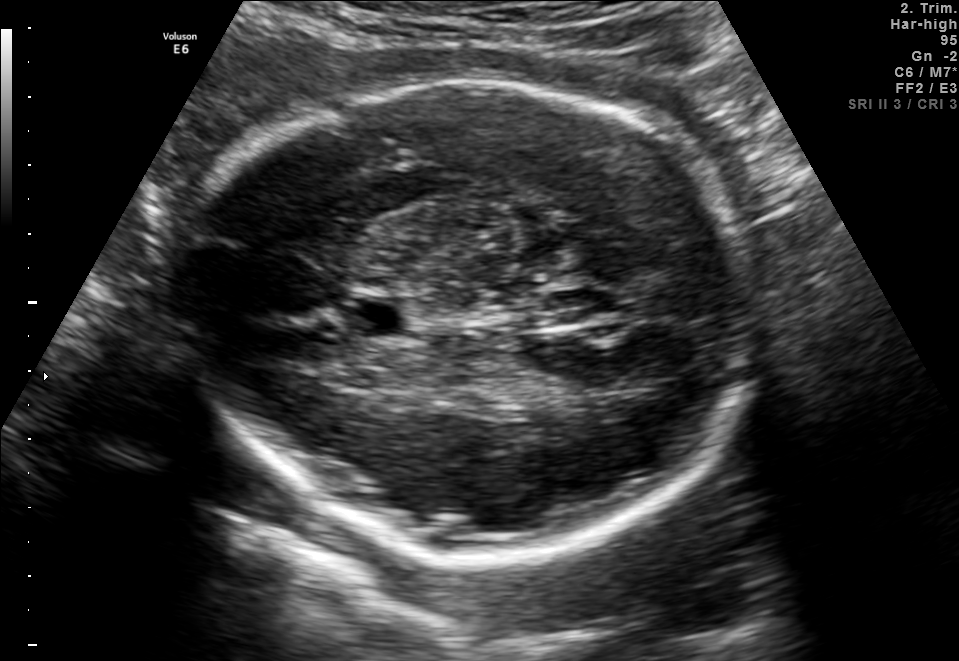
Fetal brain, trans-thalamic plane. Locate the fetal head.

Head: [180,76,751,547]